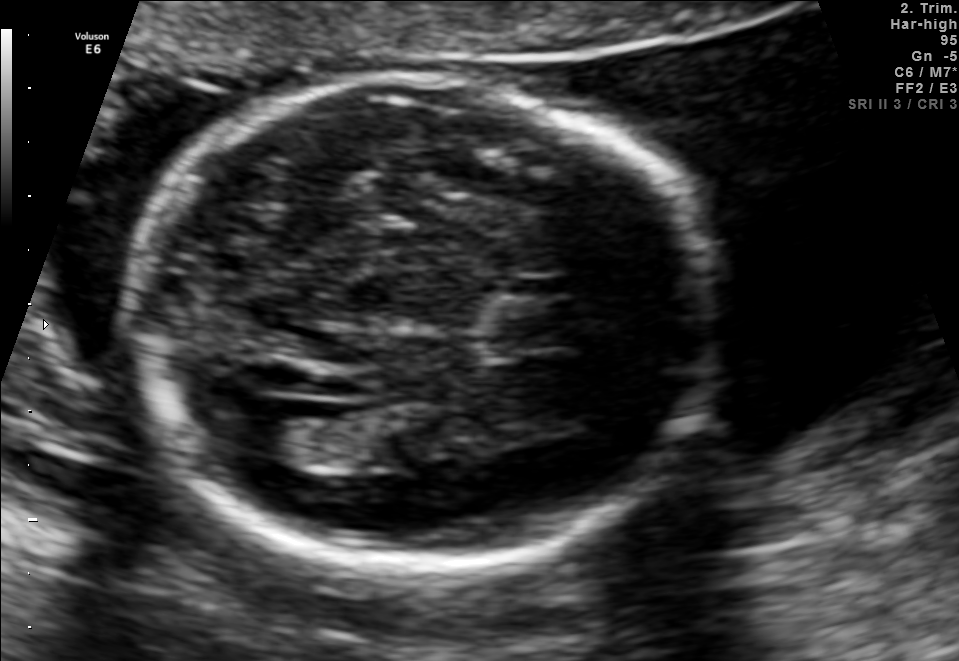
Fetal brain, trans-ventricular plane. Locate the fetal head.

Head: [112,66,737,575]